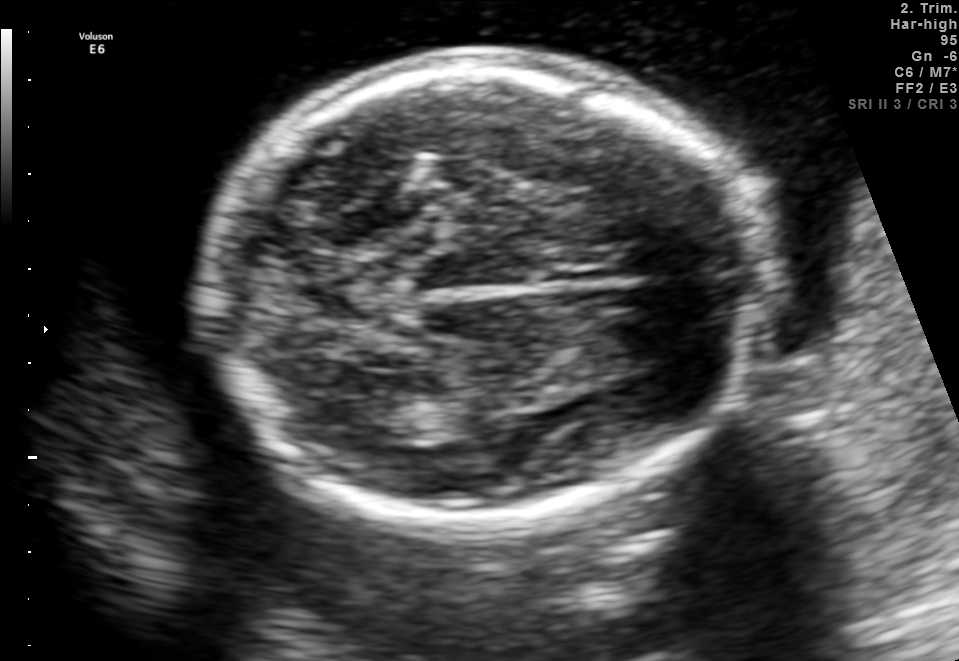
In this fetal brain, trans-thalamic plane, give the bounding box of the fetal head.

[207,56,766,517]